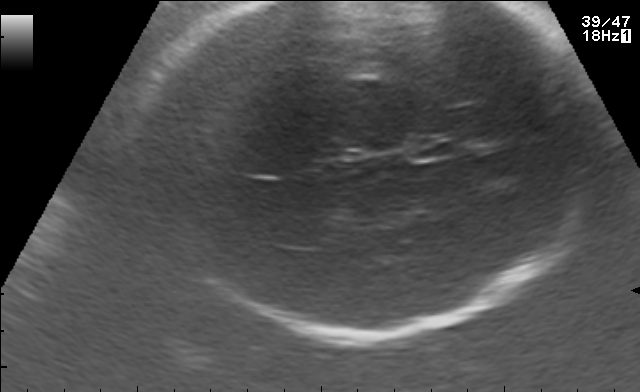
In this fetal brain, trans-thalamic plane, give the bounding box of the fetal head.

[121,2,602,330]